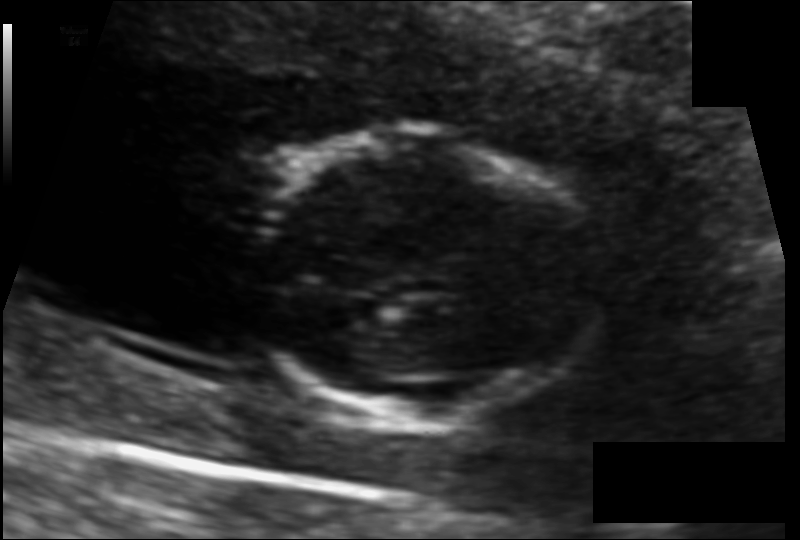
What is the fetal head circumference? Image width is 72.8 mm.

94.3 mm